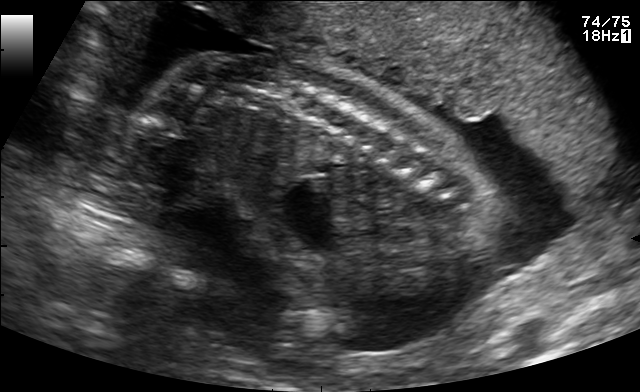
This is a 2D ultrasound frame. Does it show fetal abdomen, fetal brain, fetal femur, fetal thorax, maternal cervix, or other? If it's fetal brain and one of the three standard brain planes (trans-thalamic, trans-cerebellum, trans-ventricular), name which.

Other